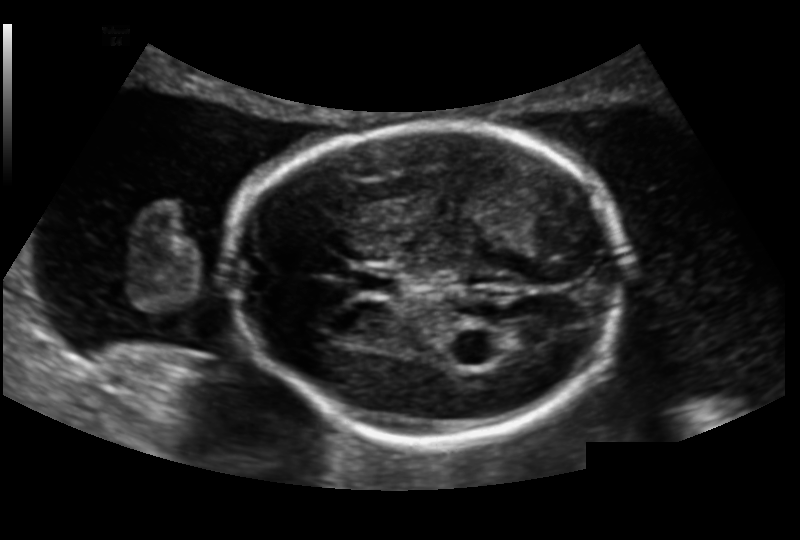
Estimate the fetal head circumference from this 2D ultrasound. Image width: 121.1 mm.

Head circumference: 172.0 mm.